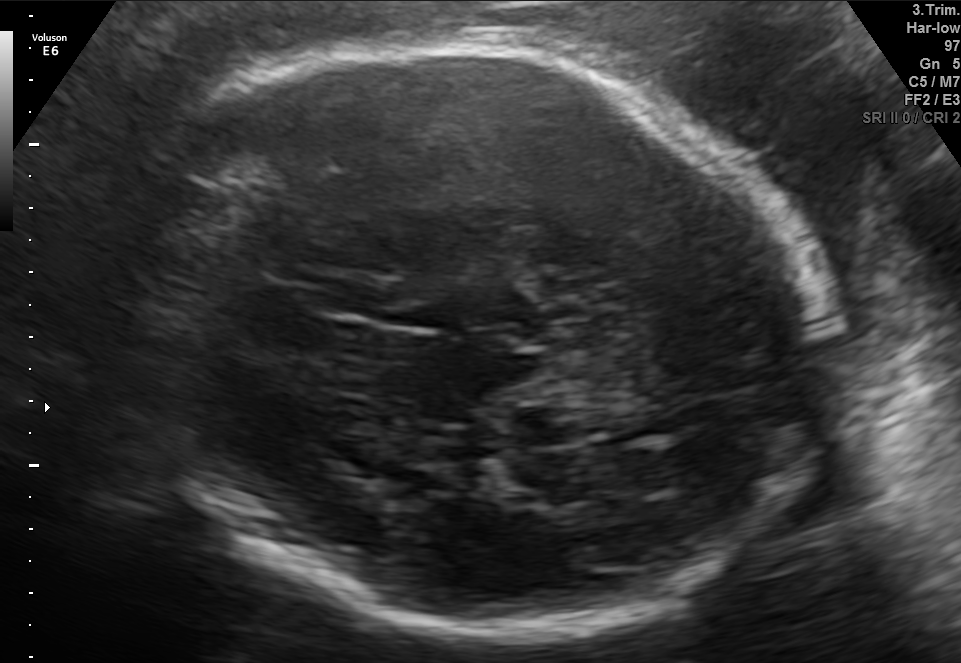
Fetal brain, trans-thalamic plane. Give [x1,y1,x2,y2] bounding boxes for each visible structure among: fetal head, CSP, LV.

Head: [121,40,832,635]